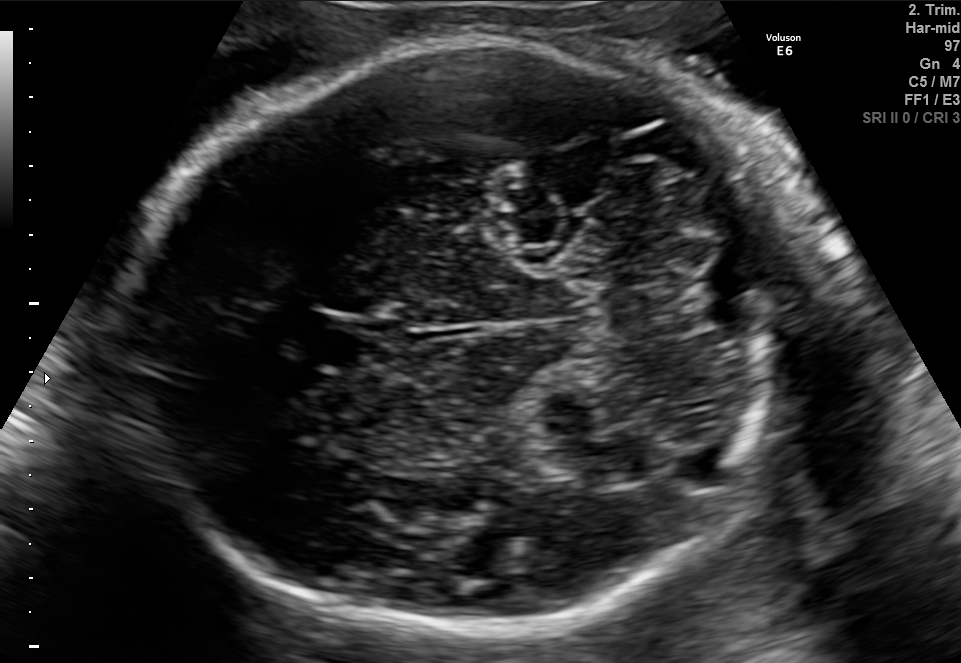
Fetal brain, trans-cerebellum plane. Where is the cavum septum pellucidum?

CSP bounding box: [292,307,385,381]